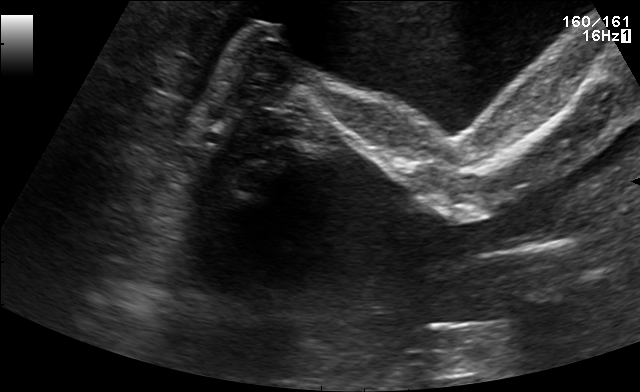
Identify the standard plane in this ultrasound image: fetal abdomen, fetal brain, fetal femur, fetal thorax, maternal cervix, or other. If it's fetal brain and one of the three standard brain planes (trans-thalamic, trans-cerebellum, trans-ventricular), name which.

Fetal femur